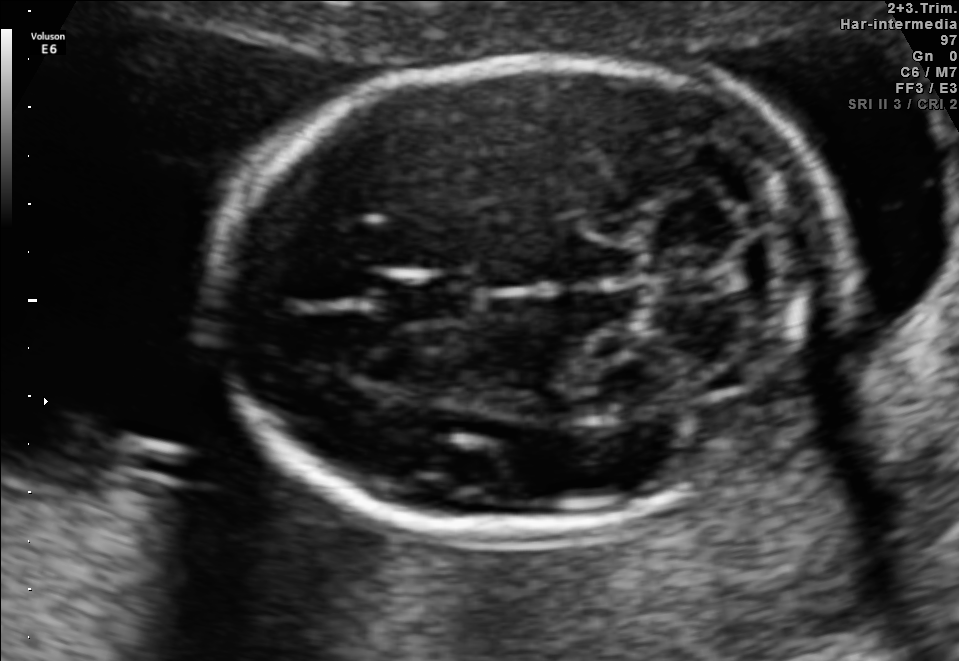
In this fetal brain, trans-cerebellum plane, give the bounding box of the fetal head.

[204,57,845,526]